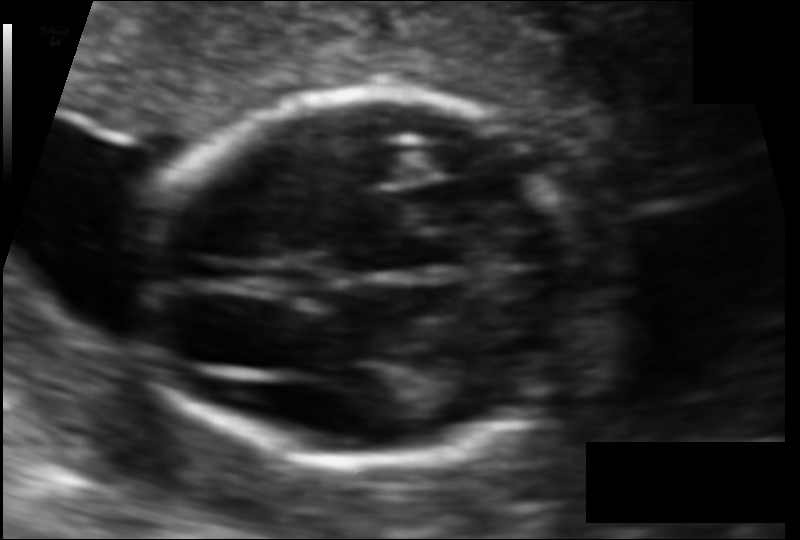
What is the fetal head circumference? Image width is 70.1 mm.

118.2 mm